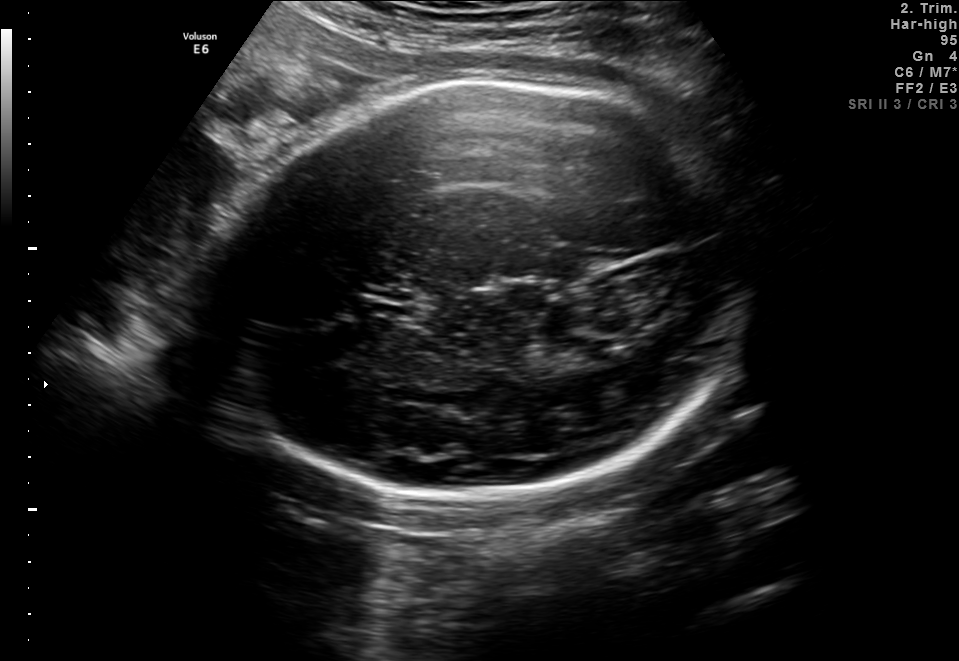
Fetal brain, trans-thalamic plane. Locate the fetal head and, if visible, the cavum septum pellucidum (CSP) and lateral ventricle (LV). Give bounding boxes as [x1,y1,x2,y2].

Head: [204,76,753,489]